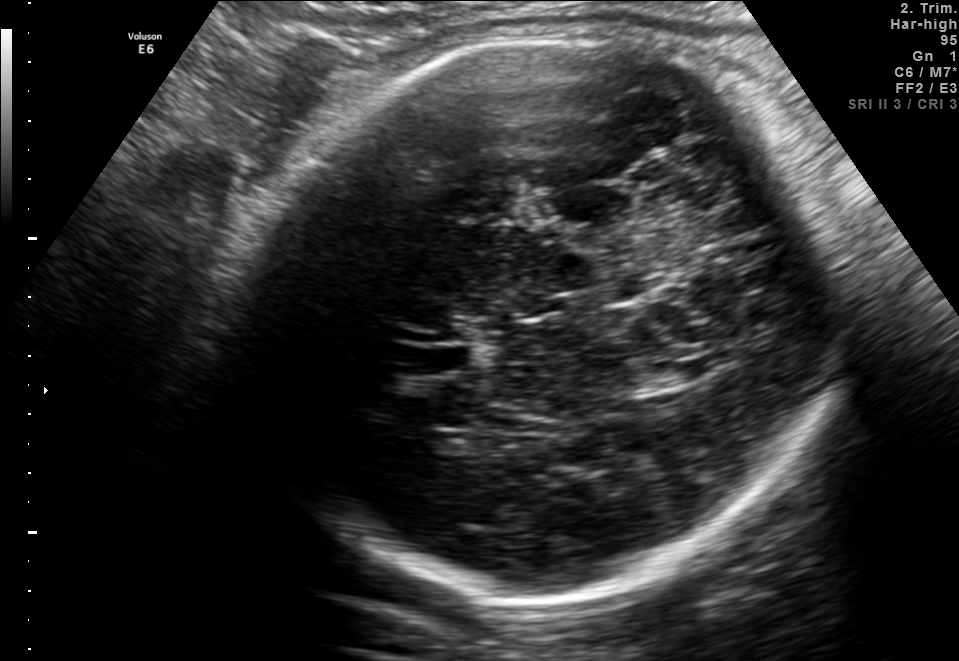
Fetal brain, trans-thalamic plane. Locate the fetal head and, if visible, the cavum septum pellucidum (CSP) and lateral ventricle (LV). Give bounding boxes as [x1,y1,x2,y2].

Head: [231,37,842,602]
Lateral ventricle: [637,360,697,394]